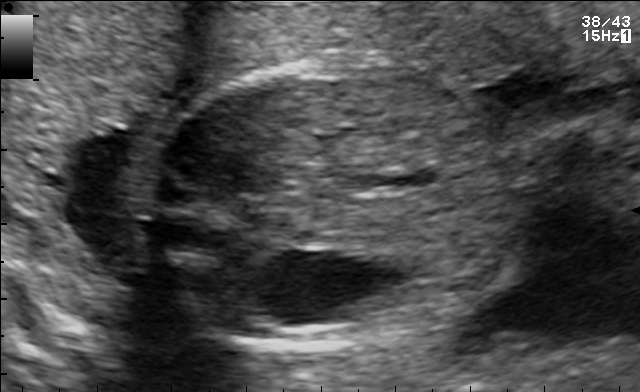
Identify the standard plane in this ultrasound image: fetal abdomen, fetal brain, fetal femur, fetal thorax, maternal cervix, or other. If it's fetal brain and one of the three standard brain planes (trans-thalamic, trans-cerebellum, trans-ventricular), name which.

Fetal abdomen